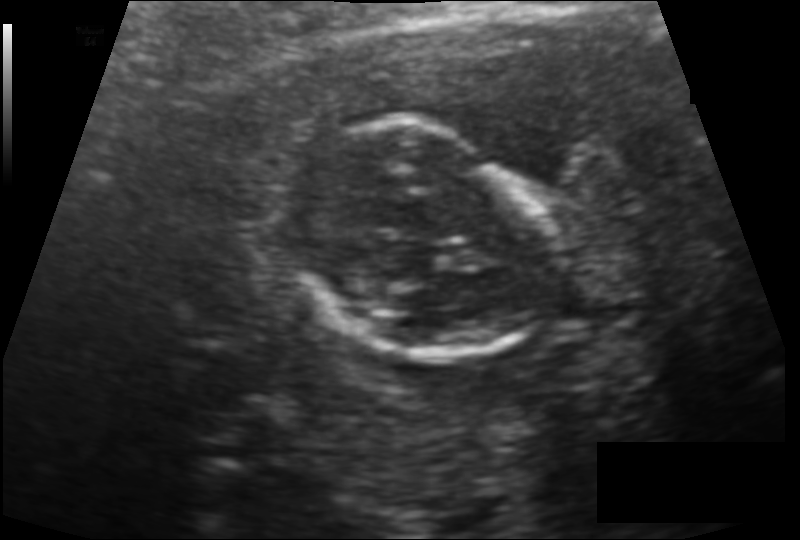
Estimate the fetal head circumference from this 2D ultrasound.

Head circumference: 97.2 mm (image width 91.6 mm).